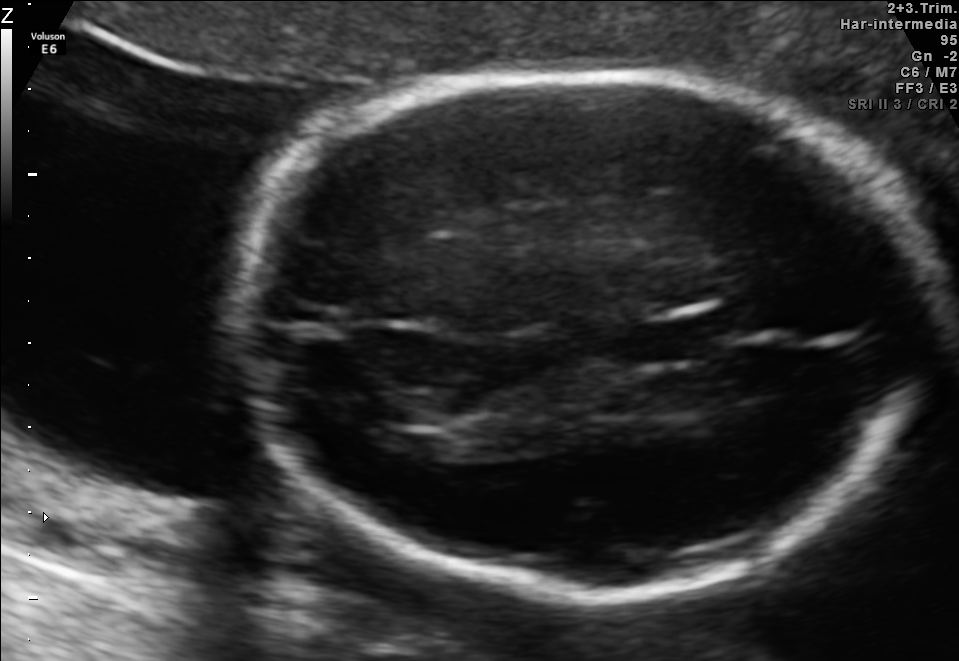
Fetal brain, trans-thalamic plane. Give [x1,y1,x2,y2] bounding boxes for each visible structure among: fetal head, CSP, LV.

Head: [250,70,927,595]
CSP: [631,312,725,369]